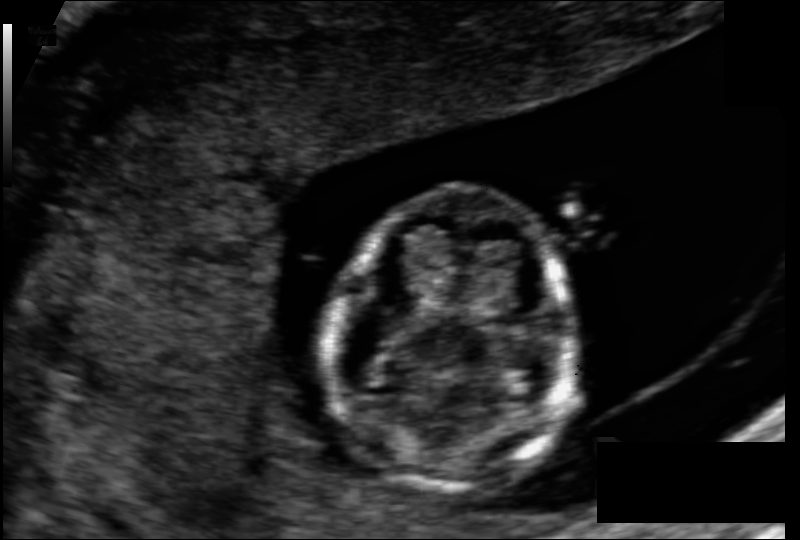
Measure the fetal head circumference shown in this ultrasound image. Image width: 77.7 mm.

Head circumference: 87.3 mm.